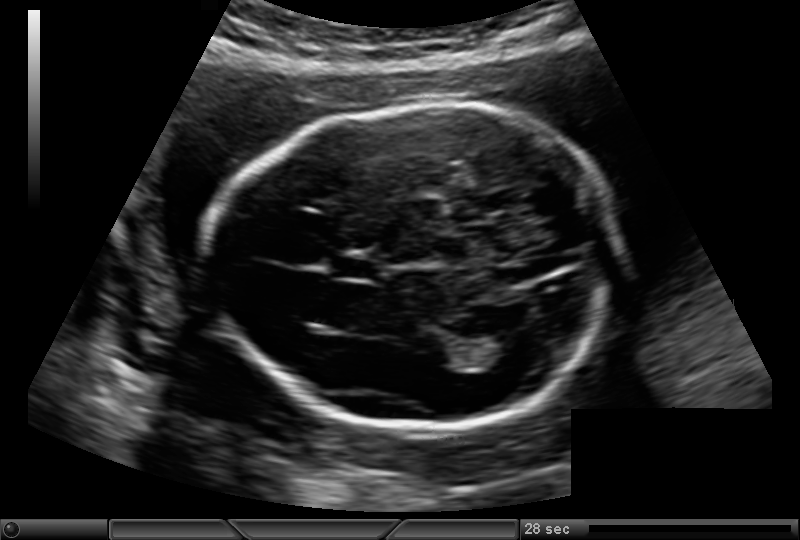
Fetal head ultrasound. Image width: 117.2 mm. Locate the cavum septum pellucidum.

CSP: [331,255,377,282]